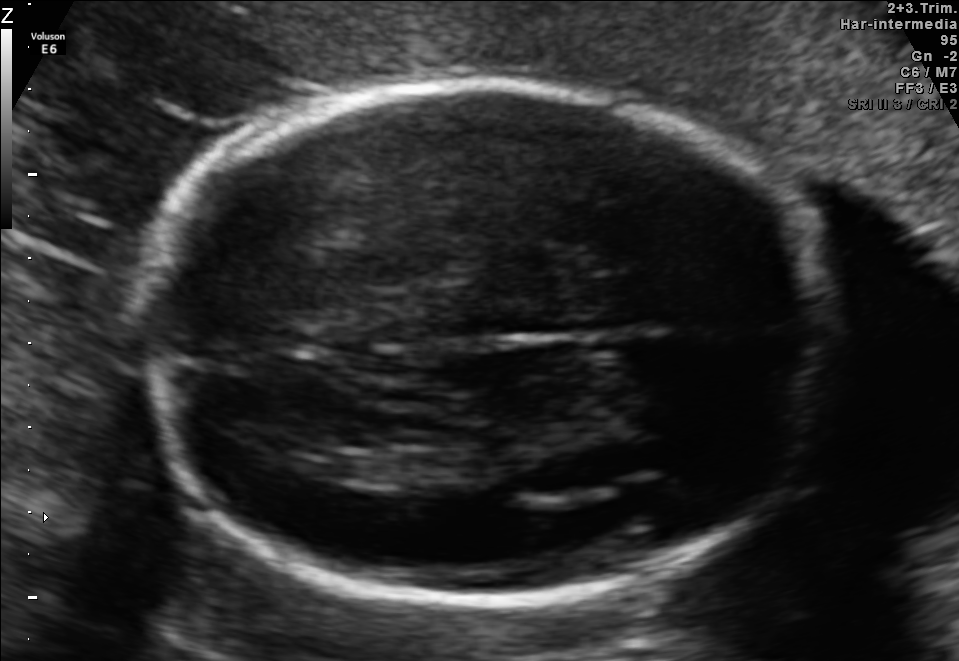
This is a 2D ultrasound frame. Does it show fetal abdomen, fetal brain, fetal femur, fetal thorax, maternal cervix, or other? If it's fetal brain and one of the three standard brain planes (trans-thalamic, trans-cerebellum, trans-ventricular), name which.

Fetal brain (trans-thalamic plane)